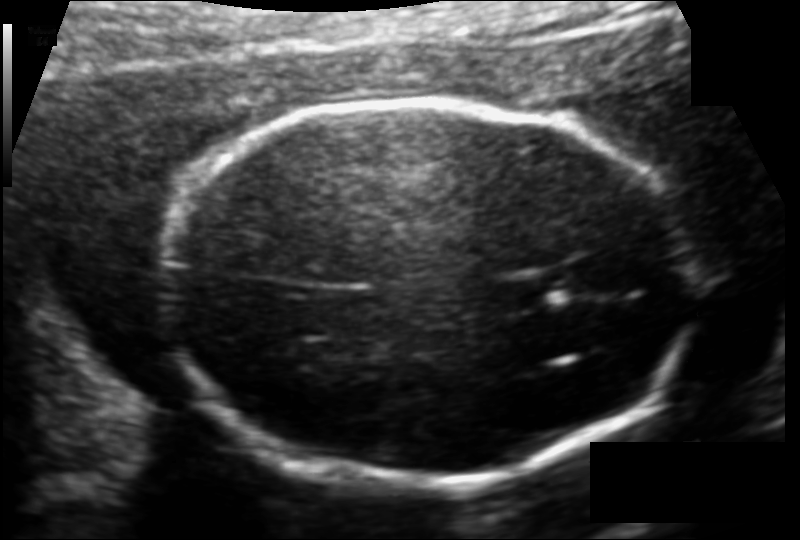
Estimate the fetal head circumference from this 2D ultrasound. Image width: 95.0 mm.

Head circumference: 176.5 mm.